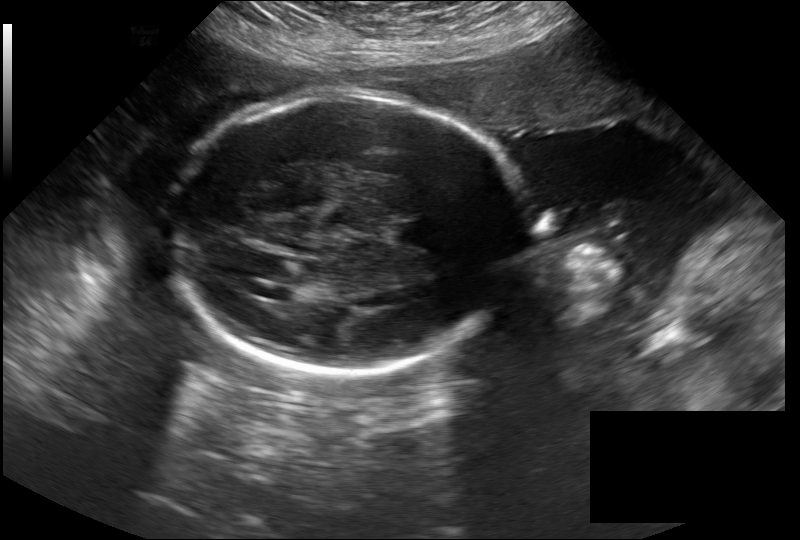
In this fetal head ultrasound, give the bounding box of the fetal head. Image width: 223.0 mm.

[167,92,523,374]